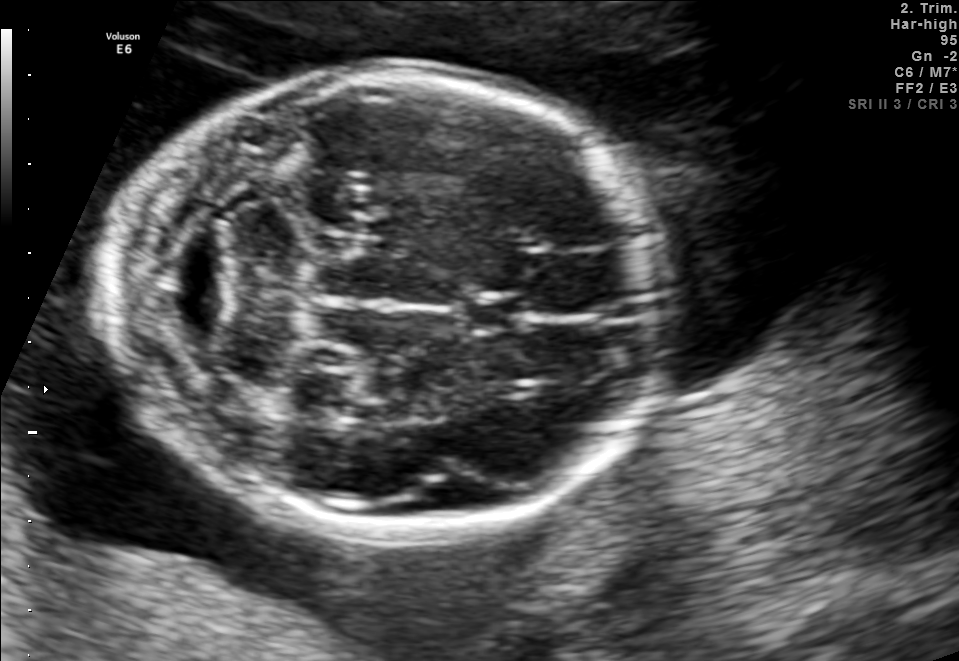
Fetal brain, trans-cerebellum plane. Give [x1,y1,x2,y2] bounding boxes for each visible structure among: fetal head, CSP, LV.

Head: [111,72,668,531]
CSP: [464,292,534,334]